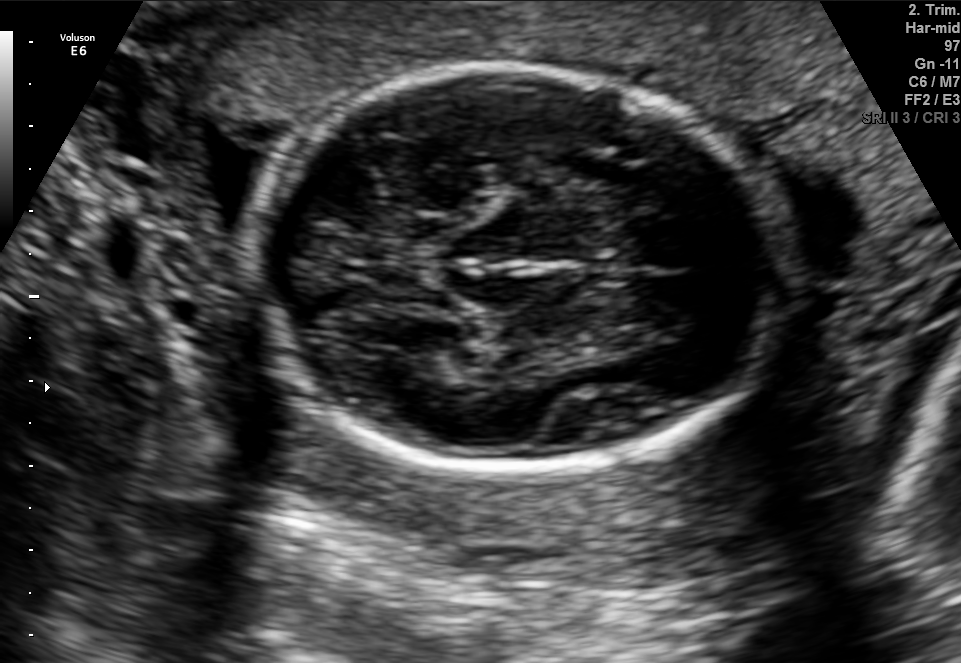
This is a 2D ultrasound frame. Does it show fetal abdomen, fetal brain, fetal femur, fetal thorax, maternal cervix, or other? If it's fetal brain and one of the three standard brain planes (trans-thalamic, trans-cerebellum, trans-ventricular), name which.

Fetal brain (trans-thalamic plane)